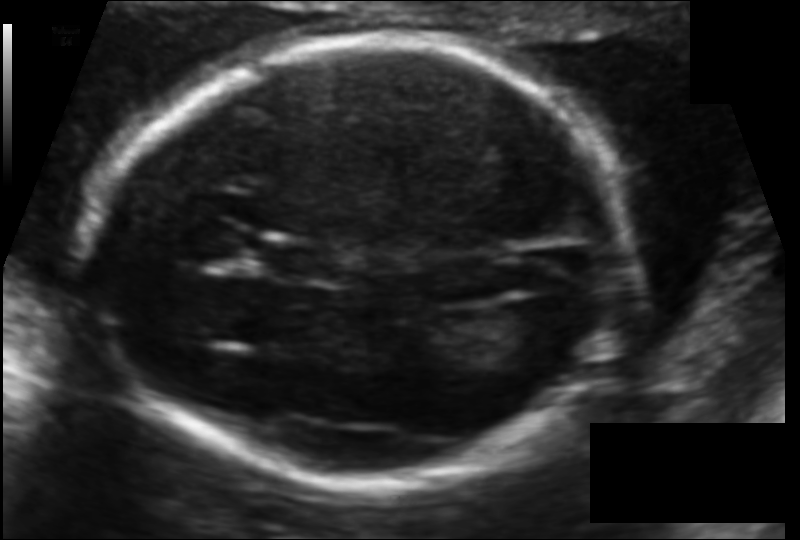
Estimate the fetal head circumference from this 2D ultrasound.

Head circumference: 171.3 mm (image width 85.1 mm).